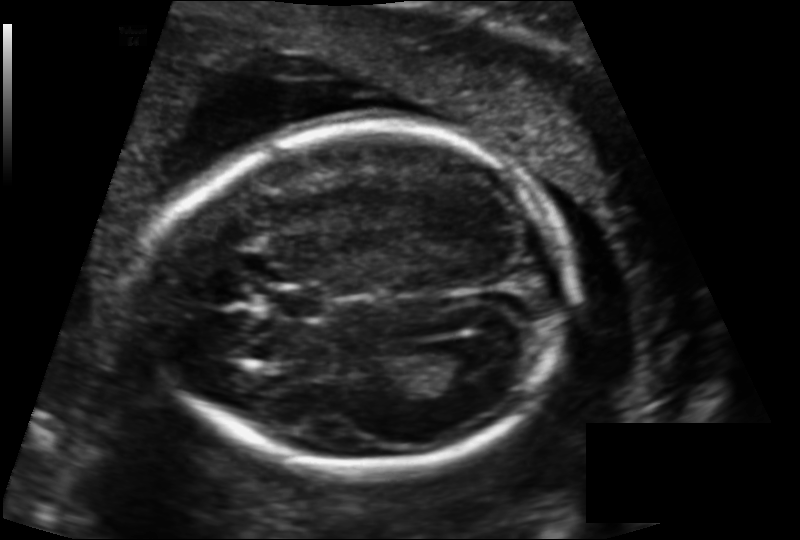
Fetal head ultrasound. Image width: 109.5 mm. Locate the lateral ventricle.

Lateral ventricle: [424,336,500,396]